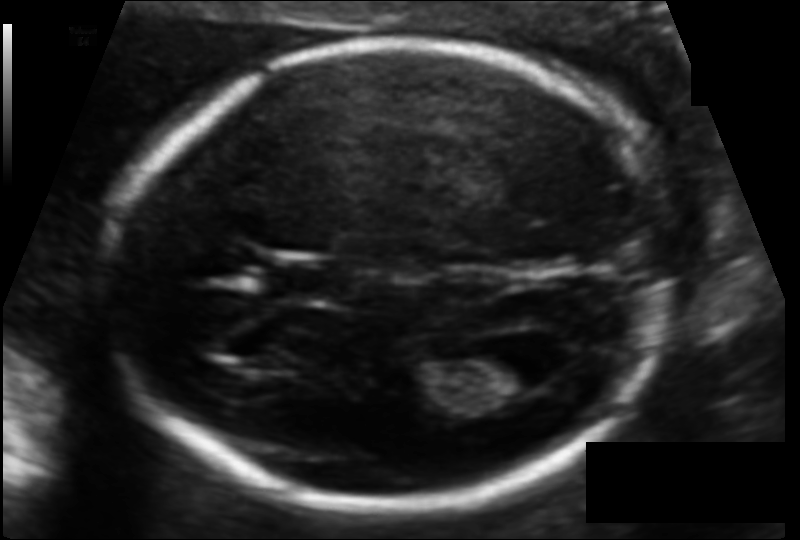
In this fetal head ultrasound, give bounding boxes for the head outline, cavum septum pellucidum (CSP), and lateral ventricle (LV), where visible. Image width: 82.6 mm.

Head: [101,40,667,507]
CSP: [270,261,337,302]
Lateral ventricle: [465,332,558,408]